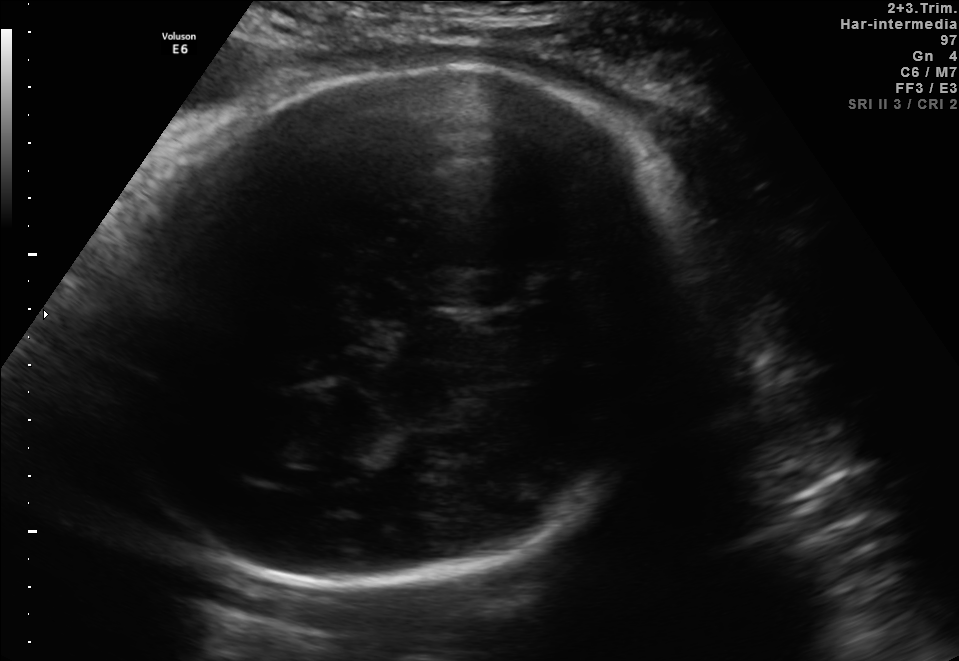
Fetal brain, trans-thalamic plane. Give [x1,y1,x2,y2] bounding boxes for each visible structure among: fetal head, CSP, LV.

Head: [74,70,705,583]